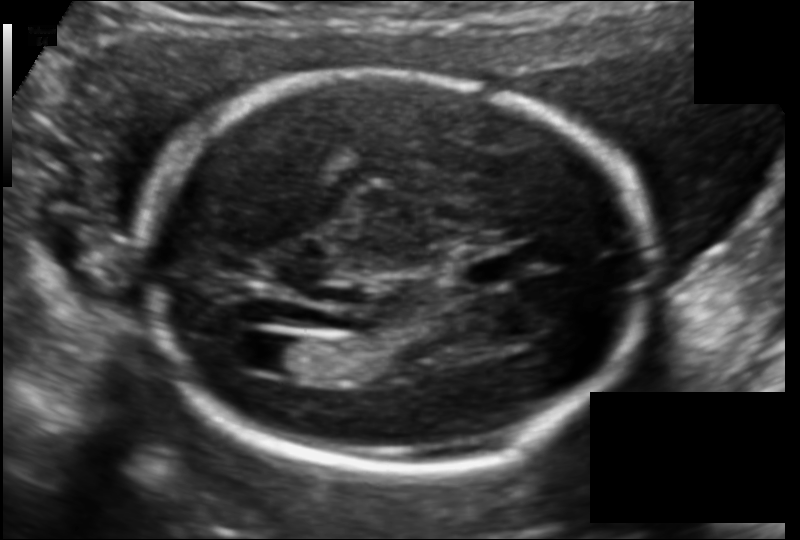
In this fetal head ultrasound, give the bounding box of the lateral ventricle. Image width: 97.5 mm.

[254,334,315,376]